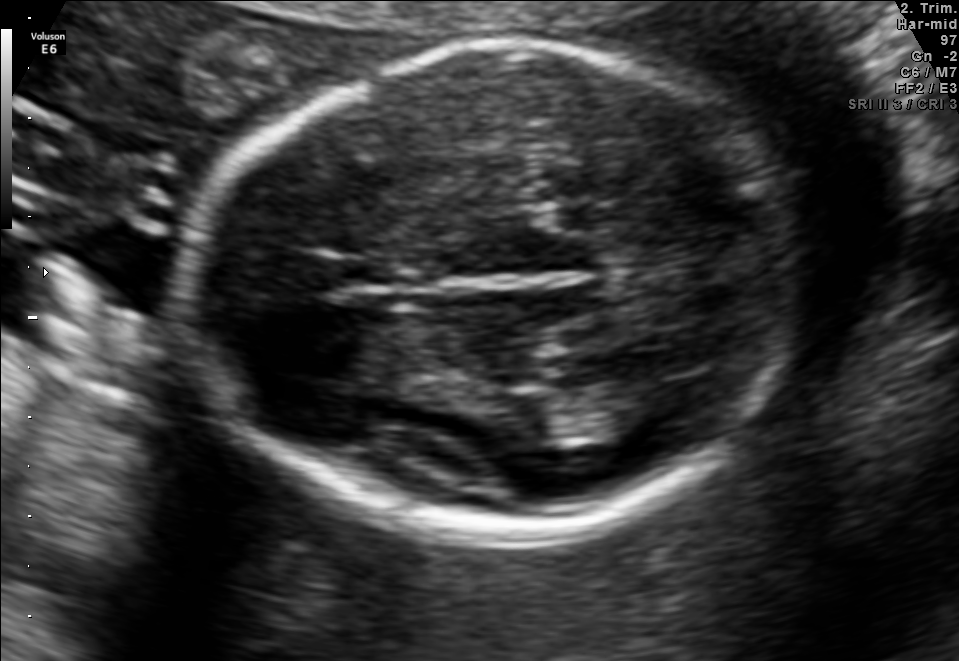
Fetal brain, trans-thalamic plane. Give [x1,y1,x2,y2] bounding boxes for each visible structure among: fetal head, CSP, LV.

Head: [177,45,794,534]
Lateral ventricle: [598,372,708,441]